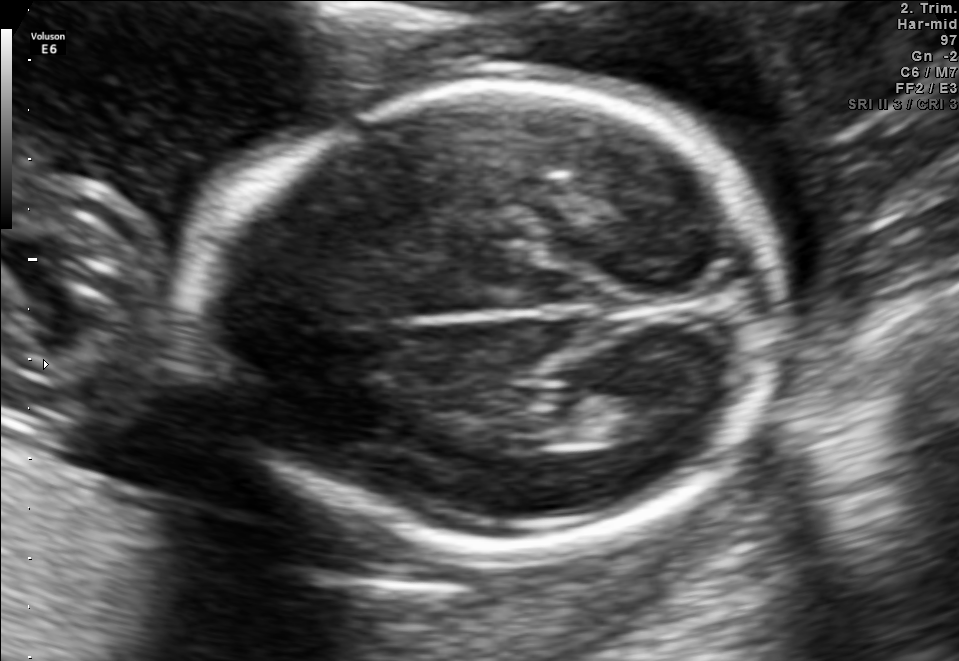
In this fetal brain, trans-thalamic plane, give the bounding box of the lateral ventricle.

[592,382,702,447]